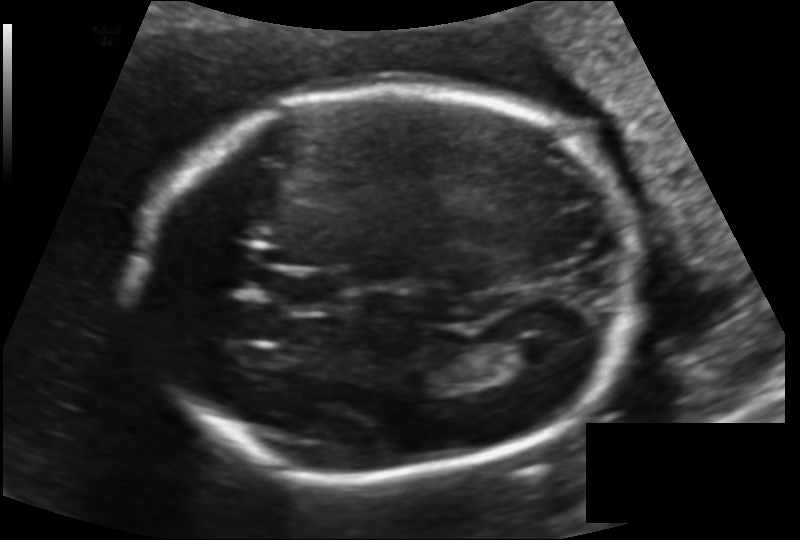
Fetal head ultrasound. Image width: 115.0 mm. Locate the lateral ventricle.

Lateral ventricle: [501,330,560,373]